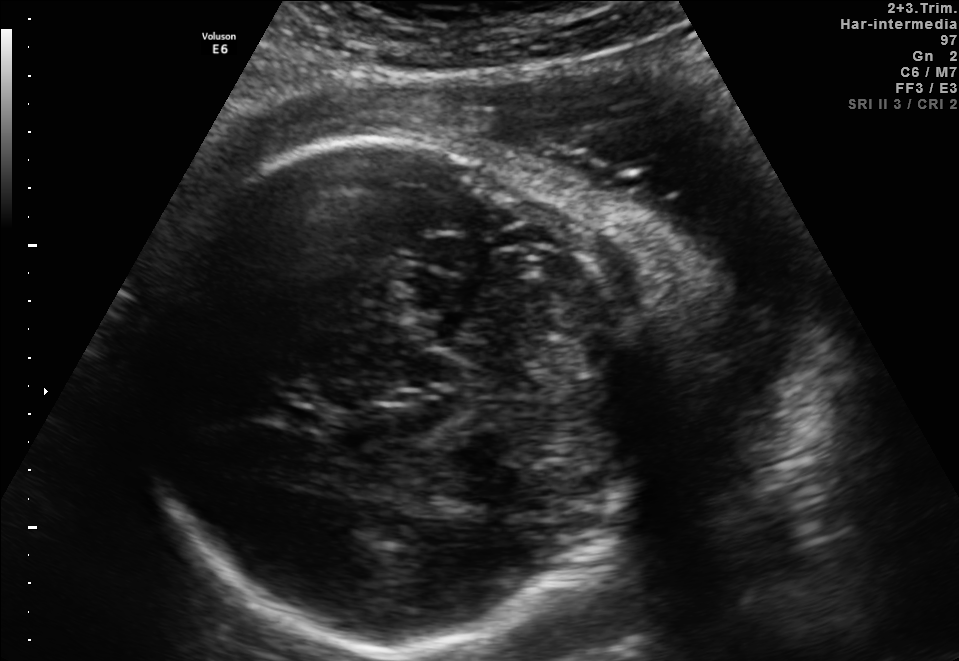
In this fetal brain, trans-thalamic plane, give the bounding box of the fetal head.

[130,134,645,651]